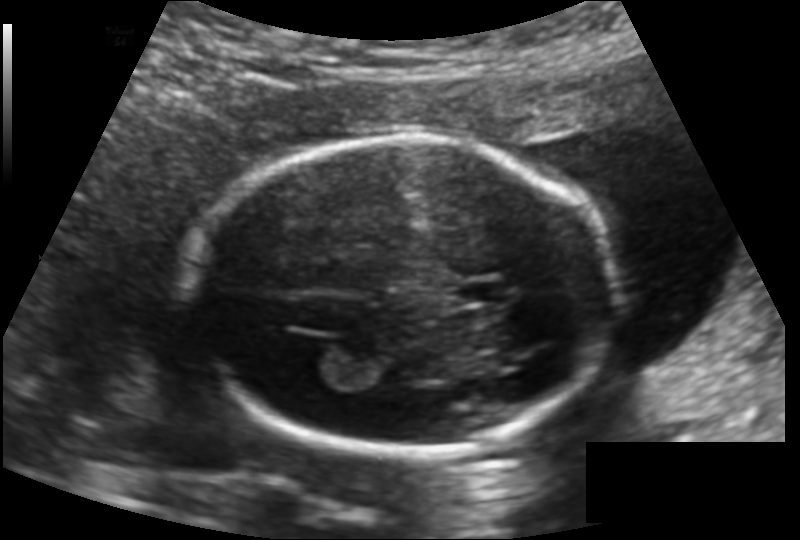
In this fetal head ultrasound, give the bounding box of the lateral ventricle. Image width: 109.1 mm.

[284,331,341,374]